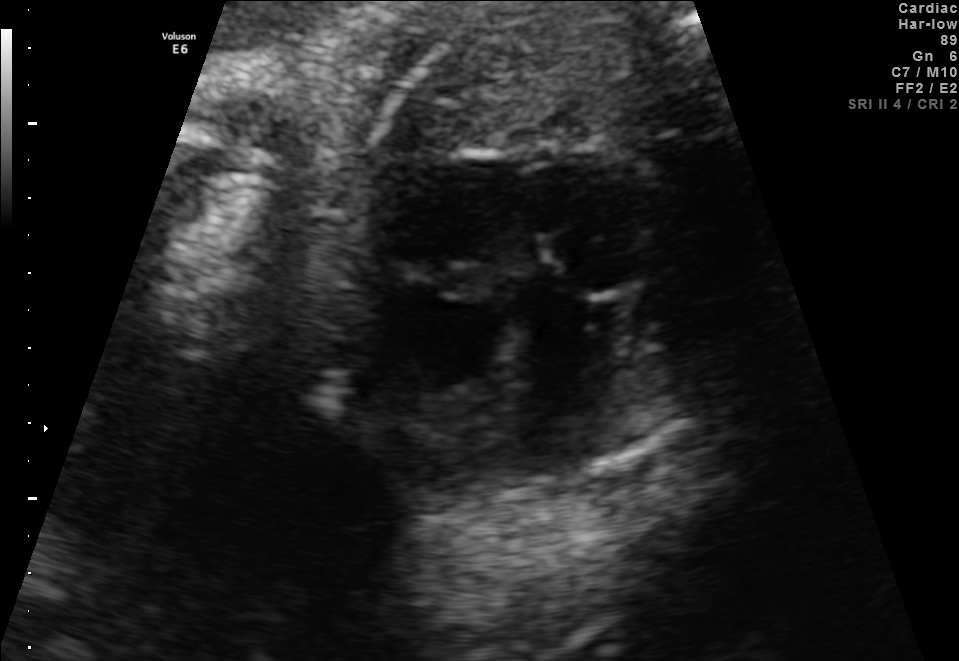
Classify this ultrasound image as one of these — fetal abdomen, fetal brain, fetal femur, fetal thorax, maternal cervix, or other. If it's fetal brain and one of the three standard brain planes (trans-thalamic, trans-cerebellum, trans-ventricular), name which.

Fetal thorax